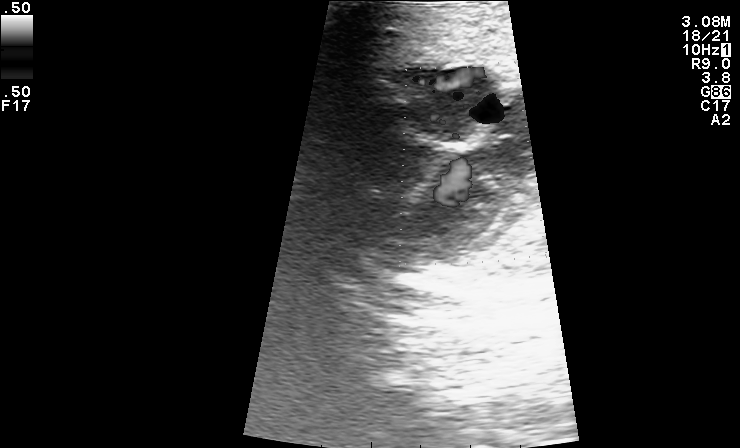
Classify this ultrasound image as one of these — fetal abdomen, fetal brain, fetal femur, fetal thorax, maternal cervix, or other. If it's fetal brain and one of the three standard brain planes (trans-thalamic, trans-cerebellum, trans-ventricular), name which.

Other